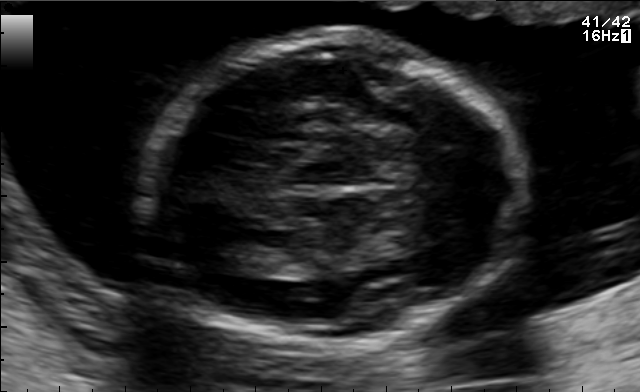
Fetal brain, trans-thalamic plane. Where is the fetal head?

Head bounding box: [136,35,529,351]